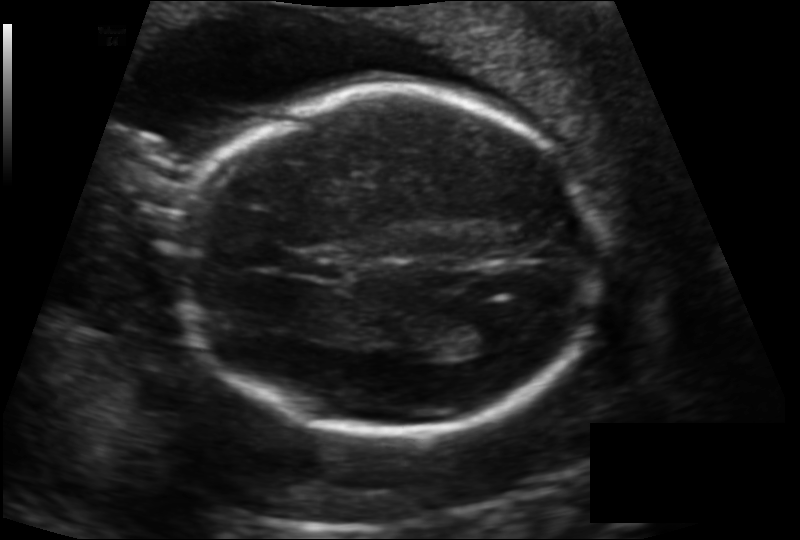
Fetal head ultrasound. Image width: 113.2 mm. Locate the cavum septum pellucidum.

CSP: [285,247,347,282]